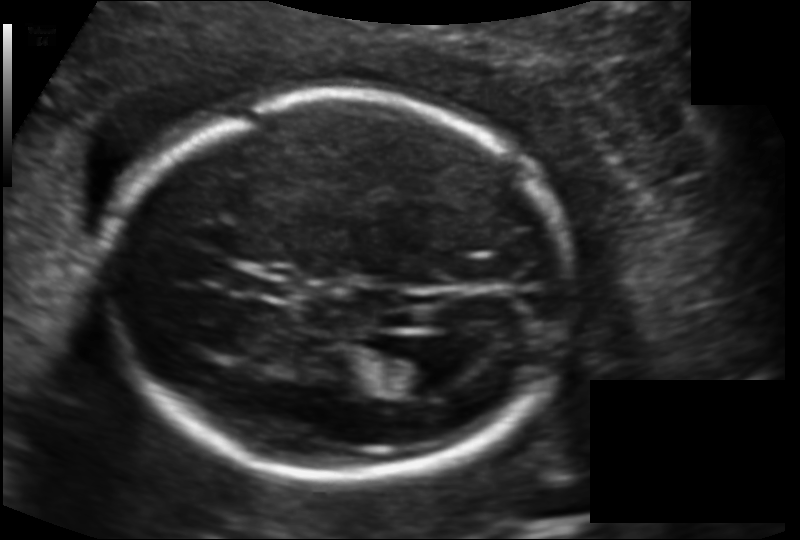
Fetal head ultrasound. Image width: 107.3 mm. Where is the fetal head?

Head bounding box: [108,92,565,482]